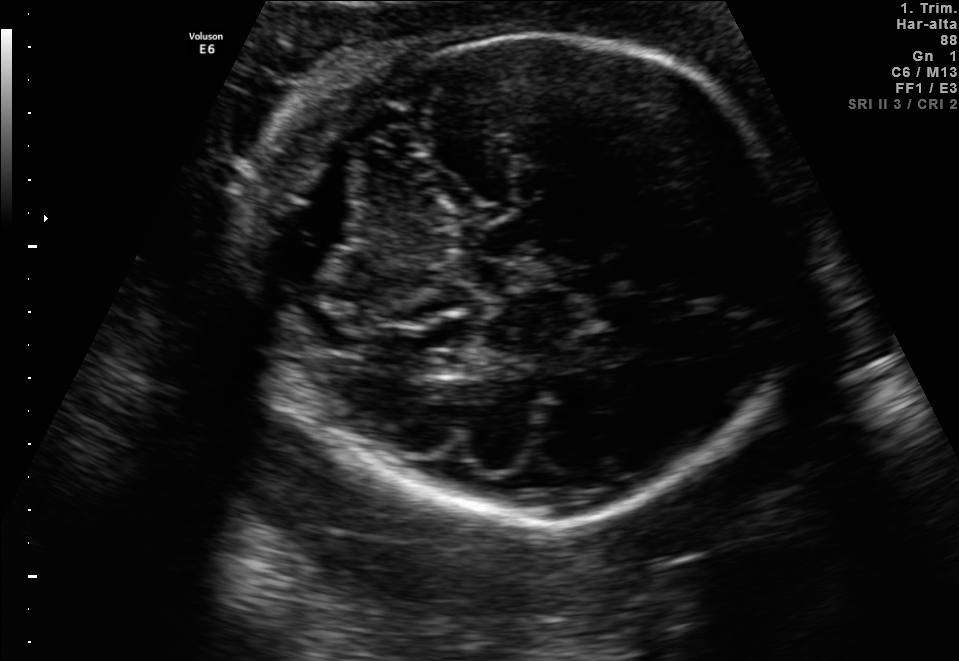
Fetal brain, trans-cerebellum plane. Give [x1,y1,x2,y2] bounding boxes for each visible structure among: fetal head, CSP, LV.

Head: [249,34,800,521]